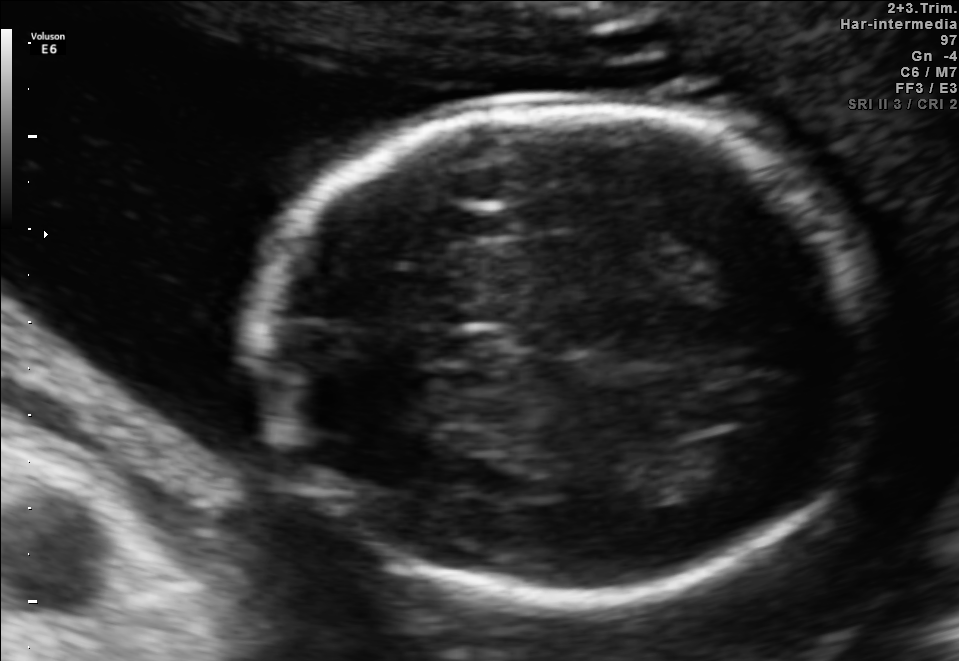
Fetal brain, trans-ventricular plane. Locate the cavum septum pellucidum.

CSP: [426,331,508,367]